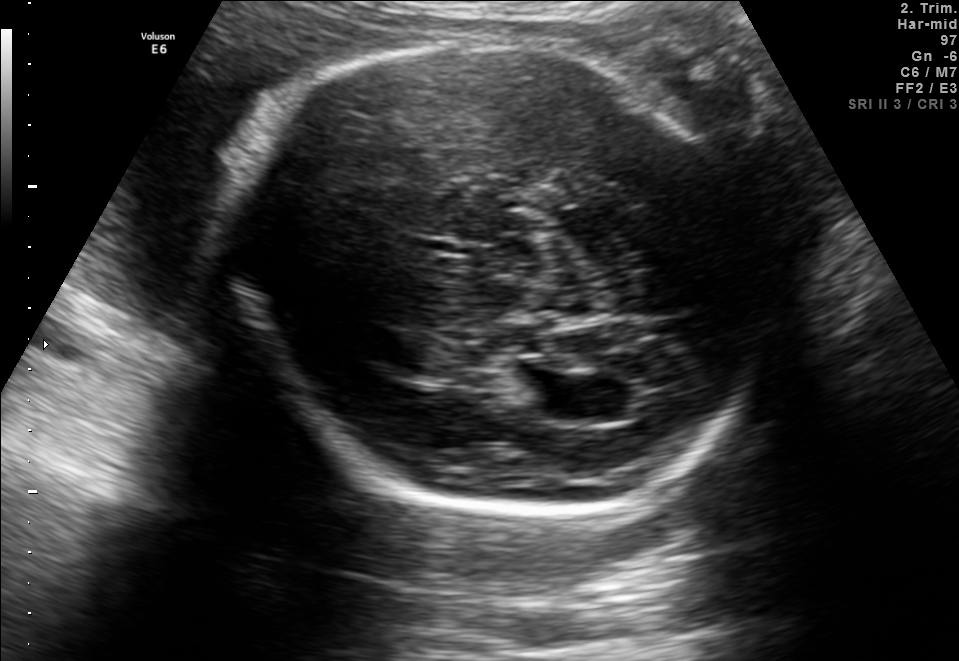
In this fetal brain, trans-ventricular plane, give the bounding box of the fetal head.

[228,28,775,525]